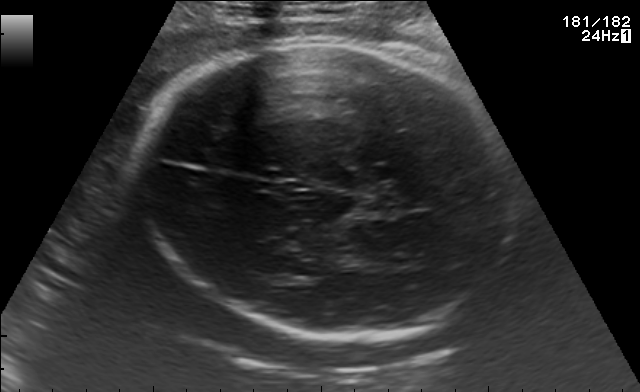
Fetal brain, trans-thalamic plane. Locate the fetal head.

Head: [138,41,511,336]